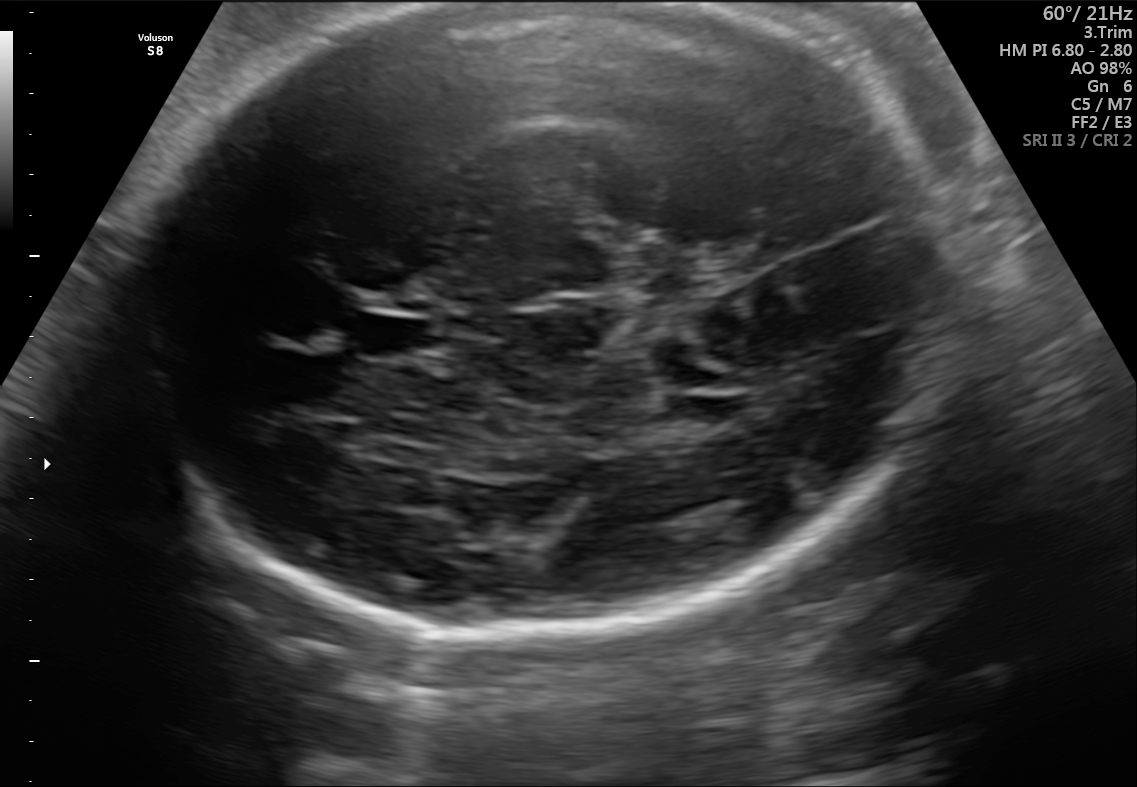
In this fetal brain, trans-thalamic plane, give the bounding box of the fetal head.

[128,4,950,645]